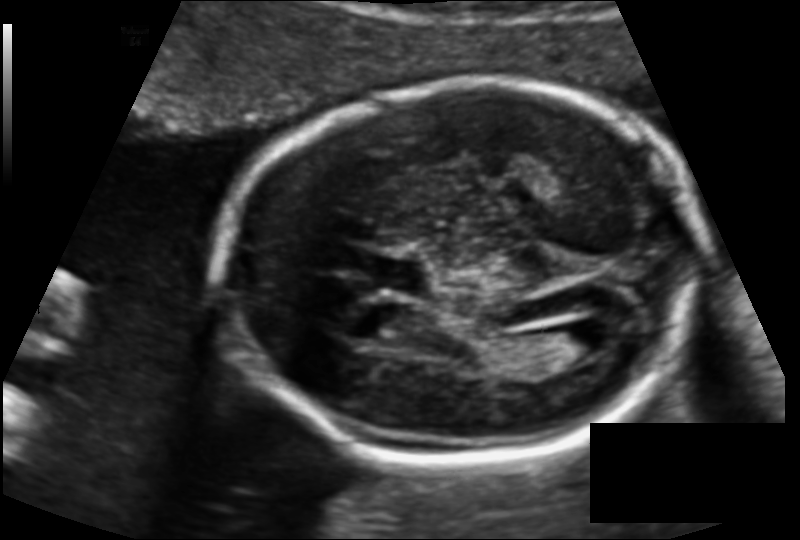
Fetal head ultrasound. Image width: 99.5 mm. Locate the fetal head and, if visible, the cavum septum pellucidum (CSP) and lateral ventricle (LV). Give bounding boxes as [x1,y1,x2,y2].

Head: [219,86,700,462]
CSP: [361,254,427,295]
Lateral ventricle: [542,320,618,371]